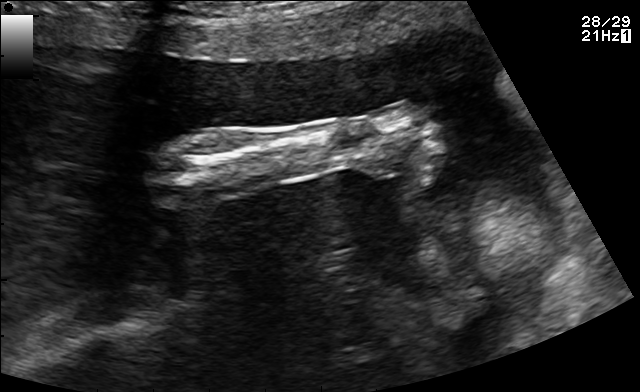
Which standard ultrasound plane is shown: fetal abdomen, fetal brain, fetal femur, fetal thorax, maternal cervix, or other? If it's fetal brain and one of the three standard brain planes (trans-thalamic, trans-cerebellum, trans-ventricular), name which.

Other